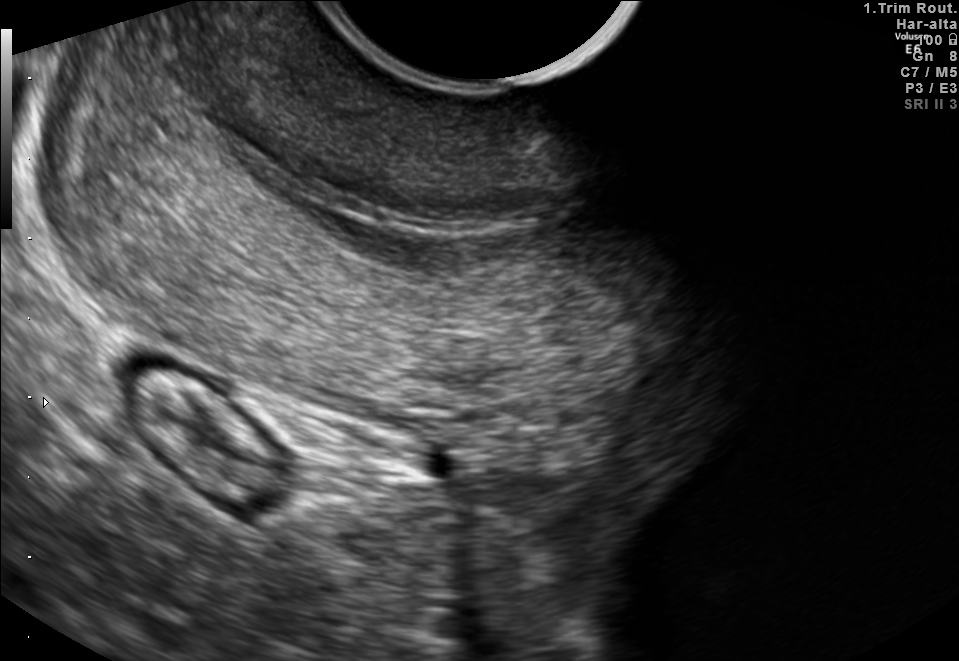
Identify the standard plane in this ultrasound image: fetal abdomen, fetal brain, fetal femur, fetal thorax, maternal cervix, or other. If it's fetal brain and one of the three standard brain planes (trans-thalamic, trans-cerebellum, trans-ventricular), name which.

Maternal cervix